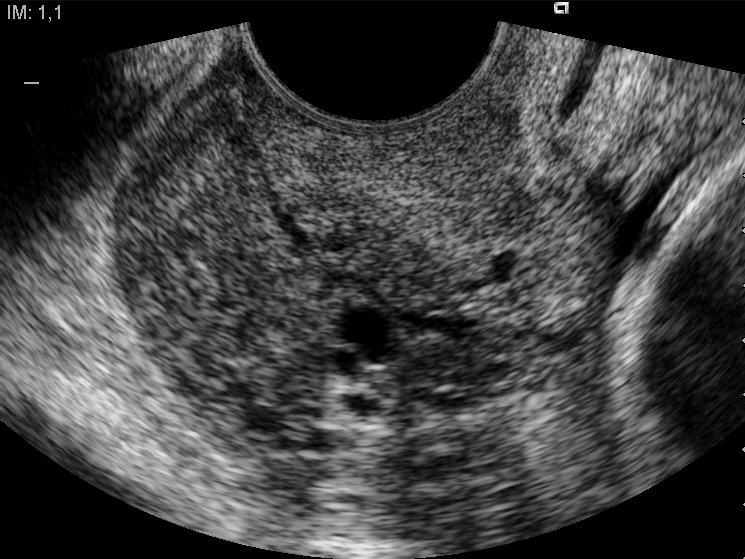
Identify the standard plane in this ultrasound image: fetal abdomen, fetal brain, fetal femur, fetal thorax, maternal cervix, or other. If it's fetal brain and one of the three standard brain planes (trans-thalamic, trans-cerebellum, trans-ventricular), name which.

Maternal cervix